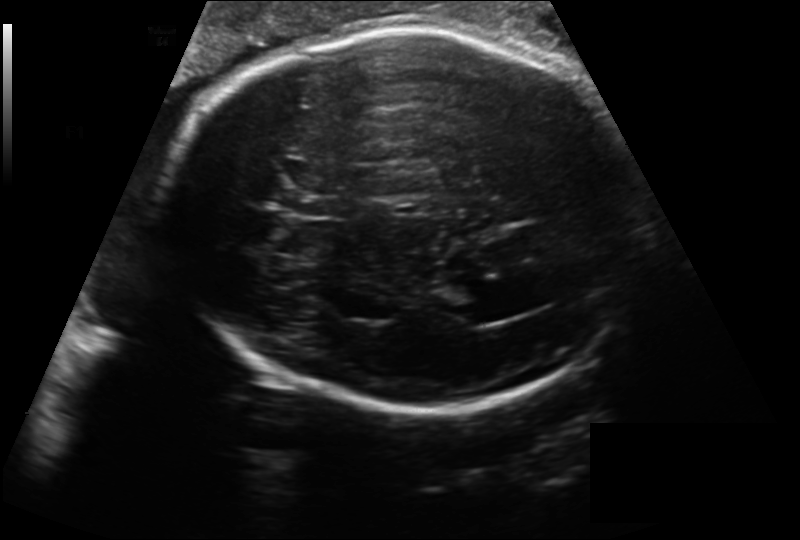
Fetal head ultrasound. Image width: 174.3 mm. Give [x1,y1,x2,y2] bounding boxes for each visible structure among: fetal head, CSP, LV.

Head: [163,30,646,410]
CSP: [302,196,343,219]
Lateral ventricle: [448,297,505,330]